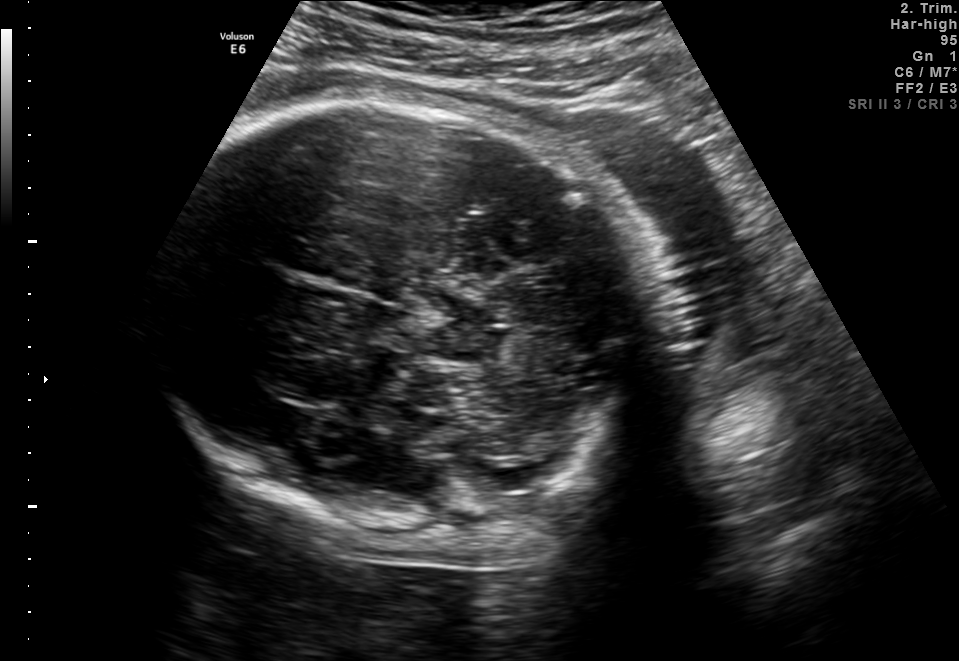
Fetal brain, trans-thalamic plane. Locate the fetal head and, if visible, the cavum septum pellucidum (CSP) and lateral ventricle (LV). Give bounding boxes as [x1,y1,x2,y2].

Head: [159,102,668,535]